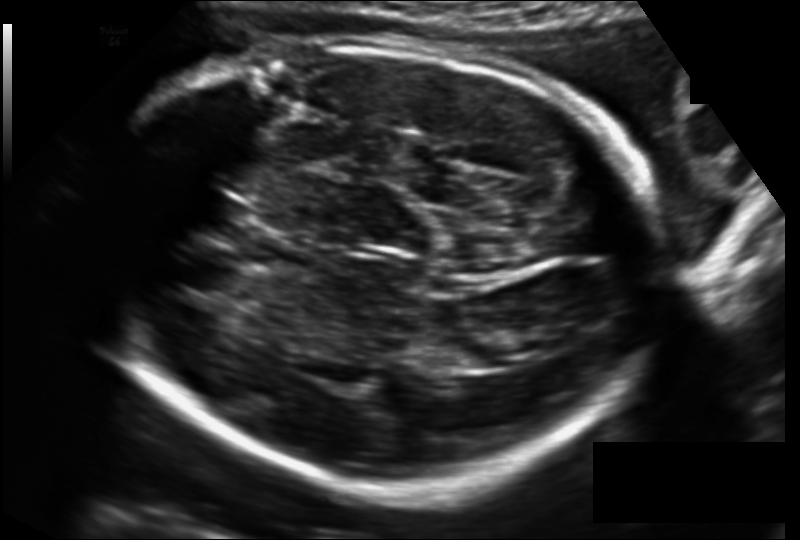
In this fetal head ultrasound, give bounding boxes for the head outline, cavum septum pellucidum (CSP), and lateral ventricle (LV), where visible. Image width: 133.8 mm.

Head: [98,40,660,489]